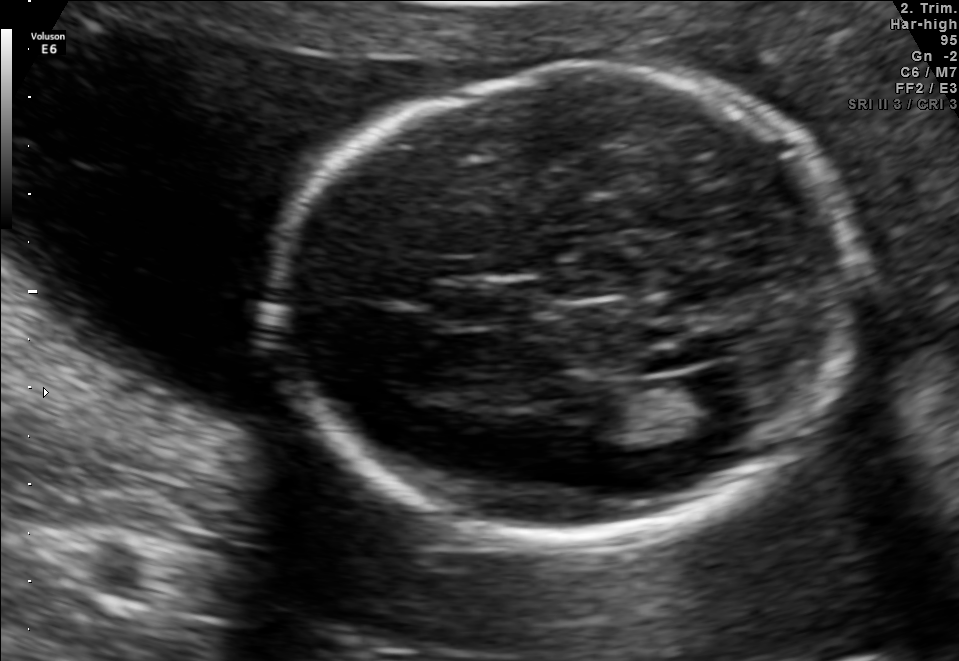
Fetal brain, trans-ventricular plane. Where is the fetal head?

Head bounding box: [263,54,870,551]